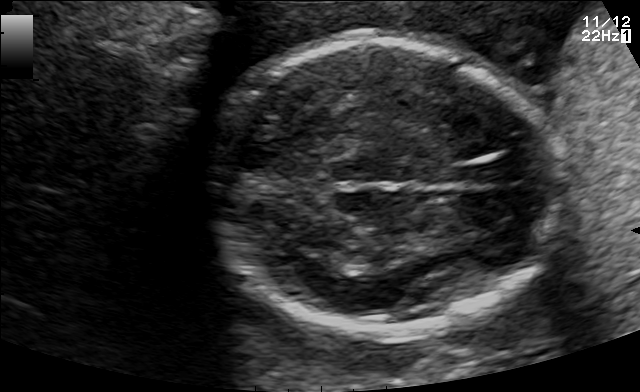
Fetal brain, trans-thalamic plane. Give [x1,y1,x2,y2] bounding boxes for each visible structure among: fetal head, CSP, LV.

Head: [212,38,568,337]